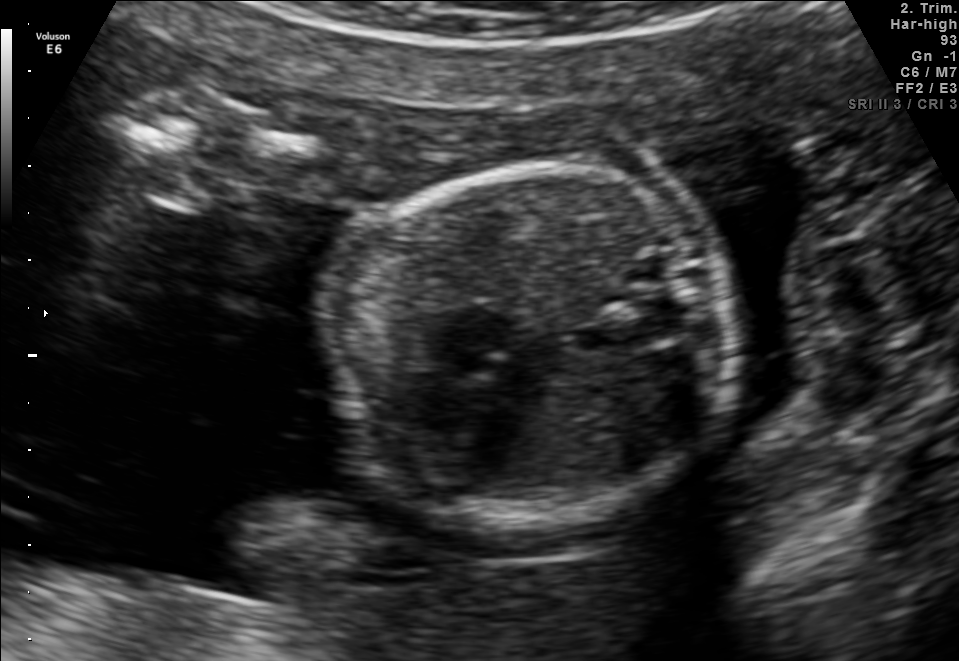
Identify the standard plane in this ultrasound image: fetal abdomen, fetal brain, fetal femur, fetal thorax, maternal cervix, or other. If it's fetal brain and one of the three standard brain planes (trans-thalamic, trans-cerebellum, trans-ventricular), name which.

Fetal thorax